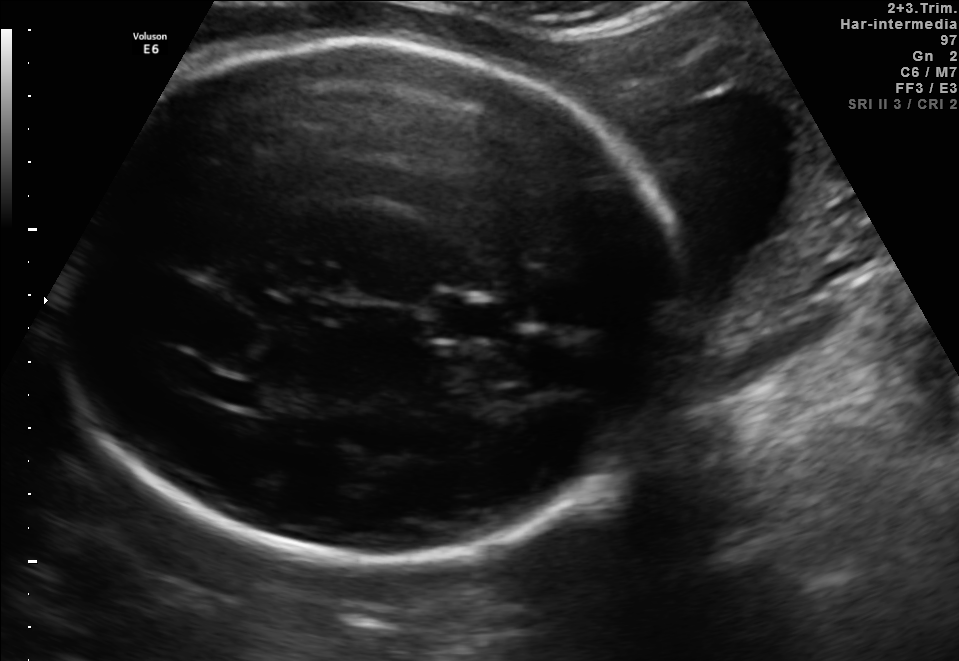
Fetal brain, trans-thalamic plane. Locate the cavum septum pellucidum.

CSP: [434,305,511,337]